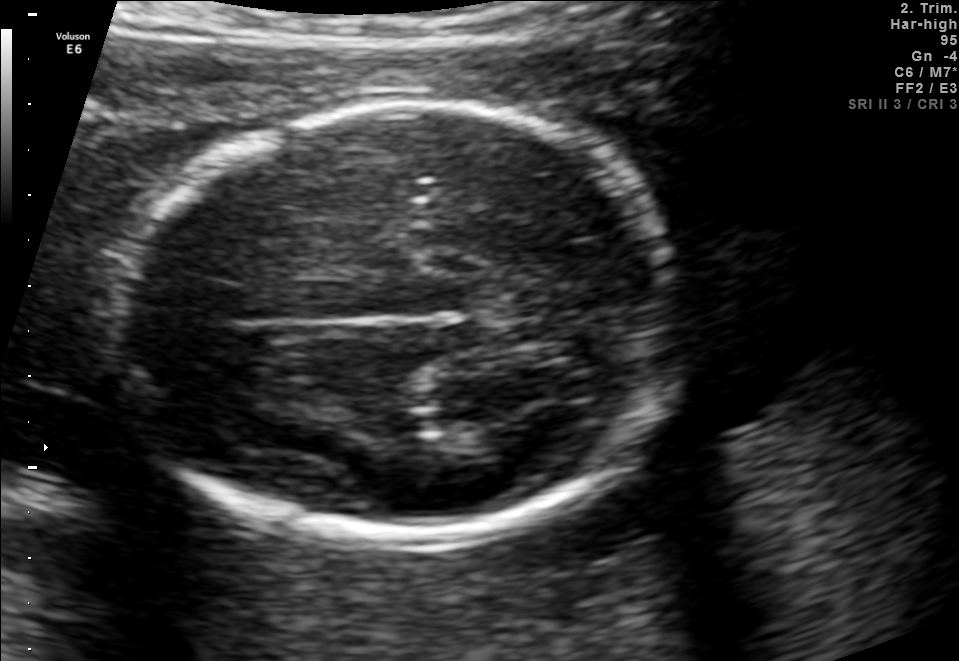
Fetal brain, trans-thalamic plane. Locate the fetal head and, if visible, the cavum septum pellucidum (CSP) and lateral ventricle (LV). Give bounding boxes as [x1,y1,x2,y2].

Head: [115,107,678,540]
Lateral ventricle: [465,411,549,458]